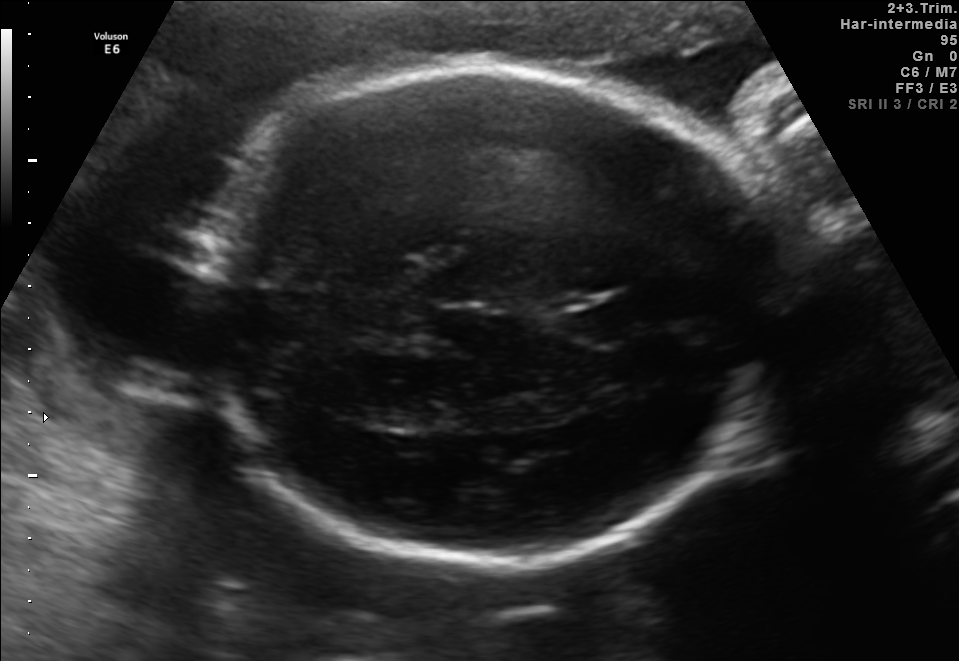
In this fetal brain, trans-thalamic plane, give the bounding box of the cavum septum pellucidum.

[571,289,650,347]